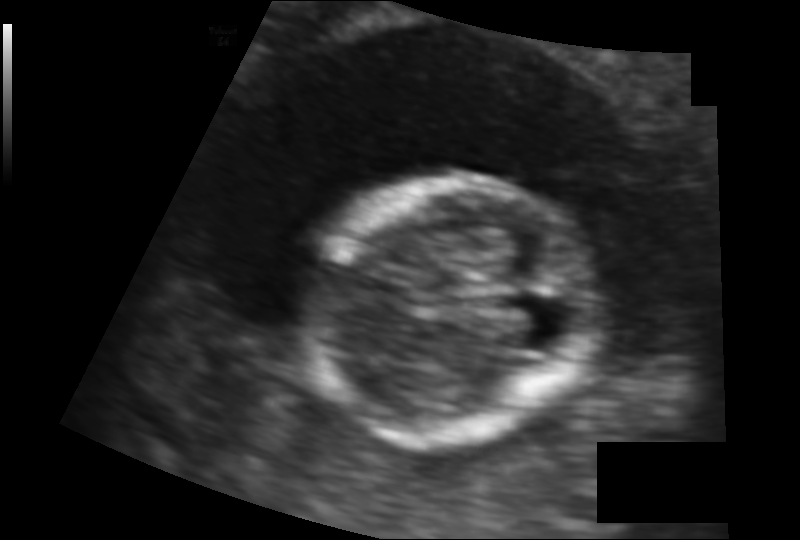
In this fetal head ultrasound, give the bounding box of the fetal head. Image width: 82.1 mm.

[301,179,601,448]